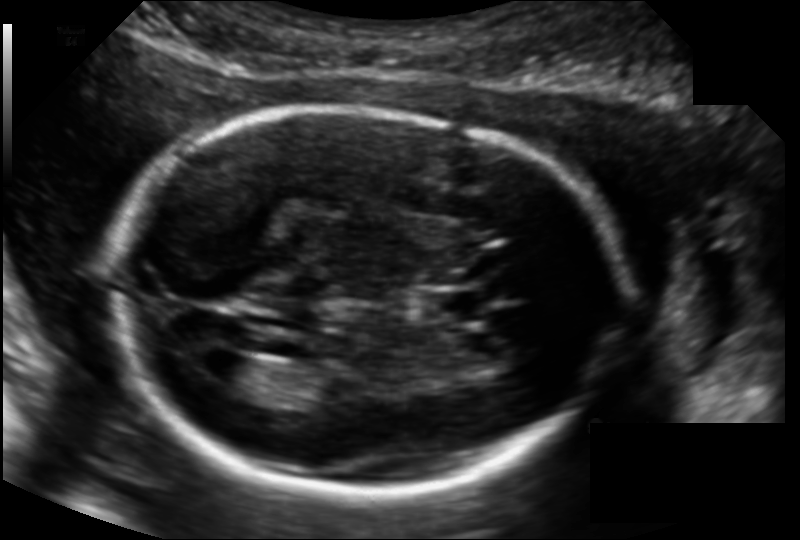
Fetal head ultrasound. Image width: 107.7 mm. Where is the cavum septum pellucidum?

CSP bounding box: [423,291,482,321]